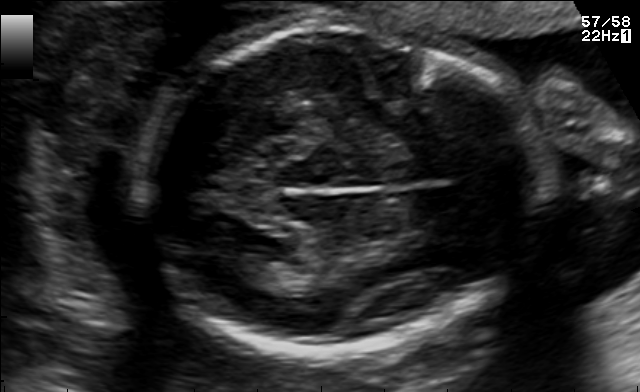
Fetal brain, trans-thalamic plane. Give [x1,y1,x2,y2] bounding boxes for each visible structure among: fetal head, CSP, LV.

Head: [141,23,541,352]